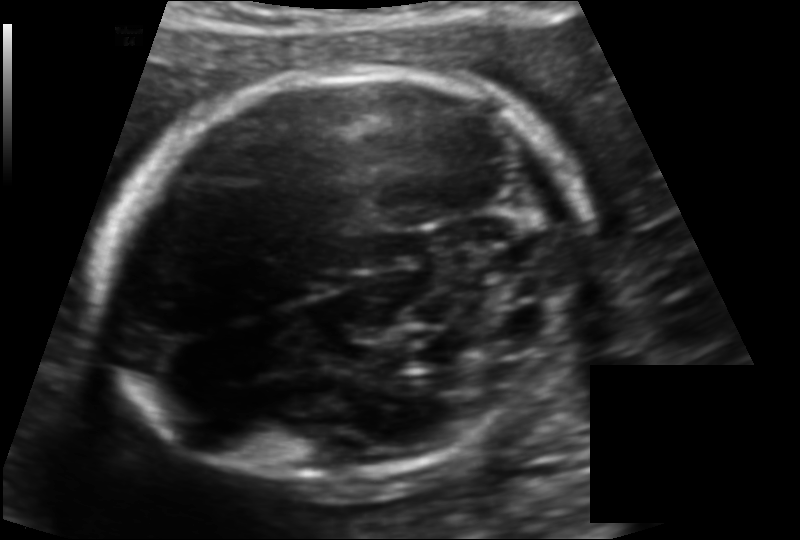
In this fetal head ultrasound, give the bounding box of the fetal head. Image width: 100.1 mm.

[103,66,586,487]